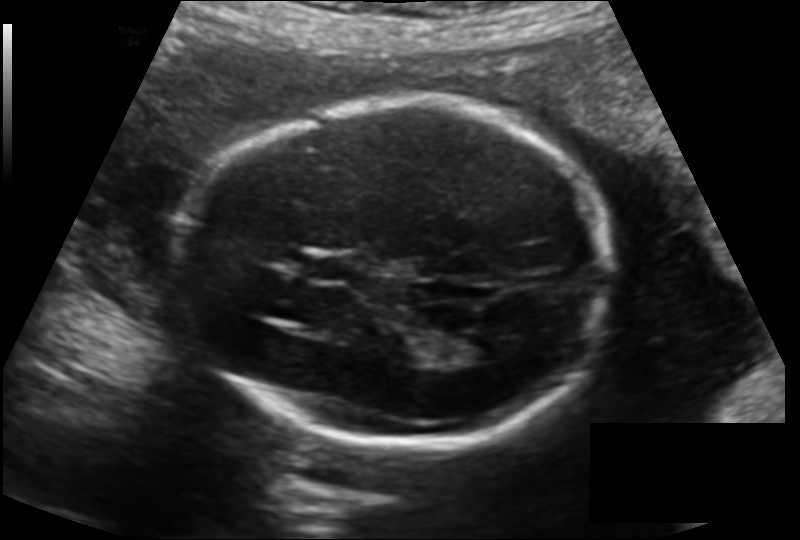
Fetal head ultrasound. Image width: 115.3 mm. Give [x1,y1,x2,y2] bounding boxes for each visible structure among: fetal head, CSP, LV.

Head: [177,101,610,444]
CSP: [309,256,362,282]
Lateral ventricle: [446,329,504,366]